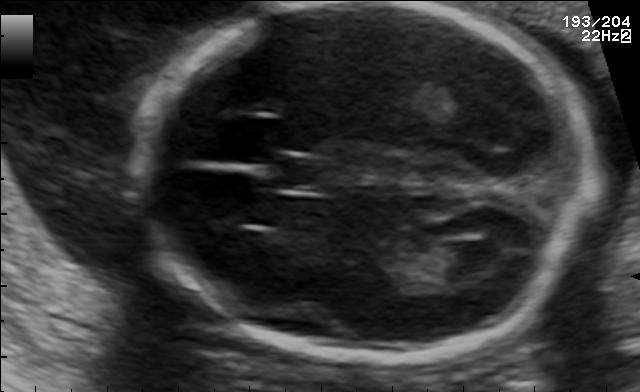
Which standard ultrasound plane is shown: fetal abdomen, fetal brain, fetal femur, fetal thorax, maternal cervix, or other? If it's fetal brain and one of the three standard brain planes (trans-thalamic, trans-cerebellum, trans-ventricular), name which.

Fetal brain (trans-ventricular plane)